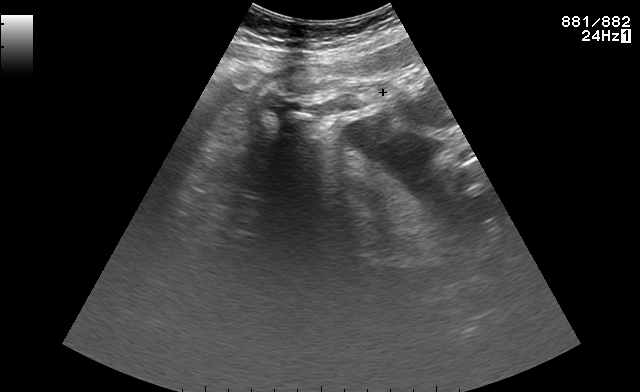
Identify the standard plane in this ultrasound image: fetal abdomen, fetal brain, fetal femur, fetal thorax, maternal cervix, or other. If it's fetal brain and one of the three standard brain planes (trans-thalamic, trans-cerebellum, trans-ventricular), name which.

Other